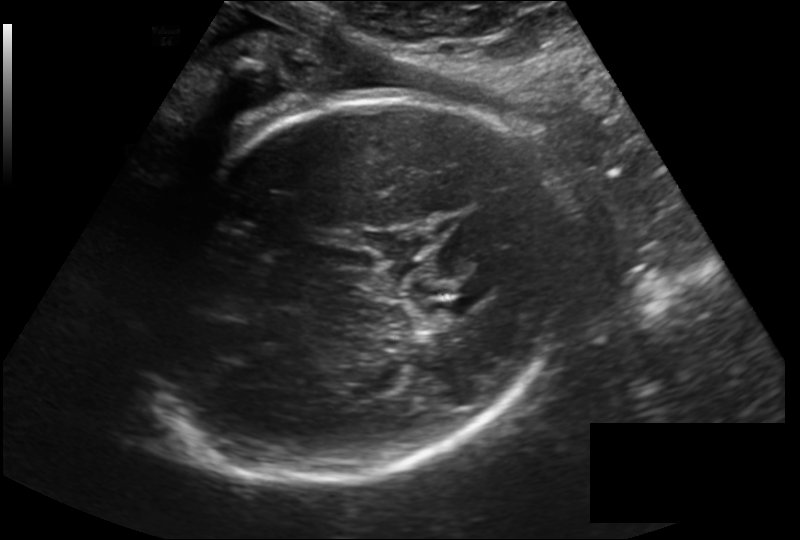
Fetal head ultrasound. Image width: 175.4 mm. Give [x1,y1,x2,y2] bounding boxes for each visible structure among: fetal head, CSP, LV.

Head: [124,96,574,484]